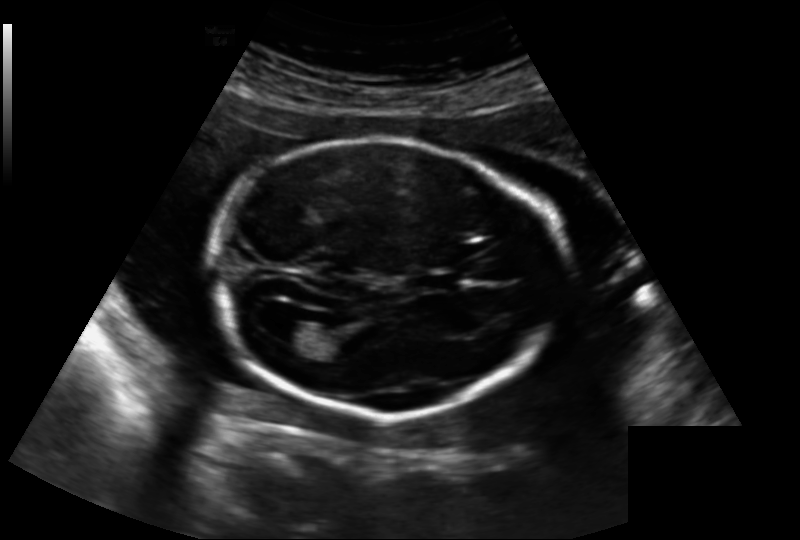
Estimate the fetal head circumference from this 2D ultrasound.

Head circumference: 193.1 mm (image width 150.3 mm).